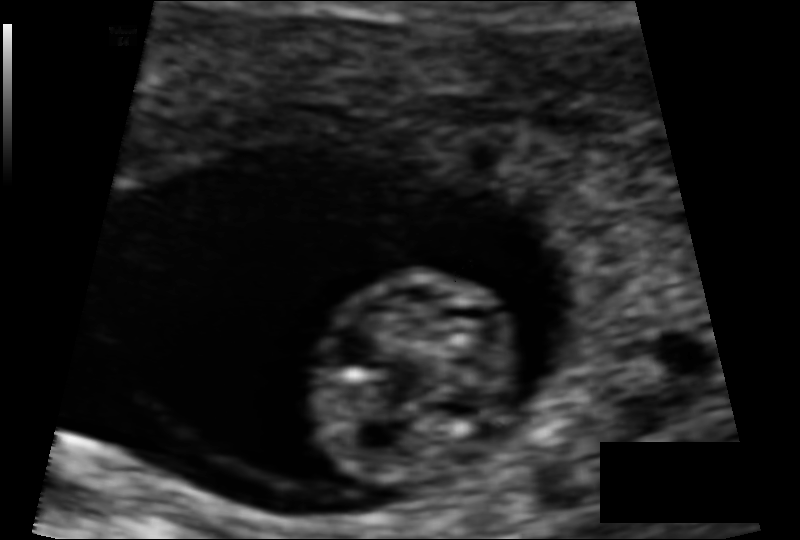
Measure the fetal head circumference shown in this ultrasound image. Image width: 55.3 mm.

Head circumference: 44.3 mm.